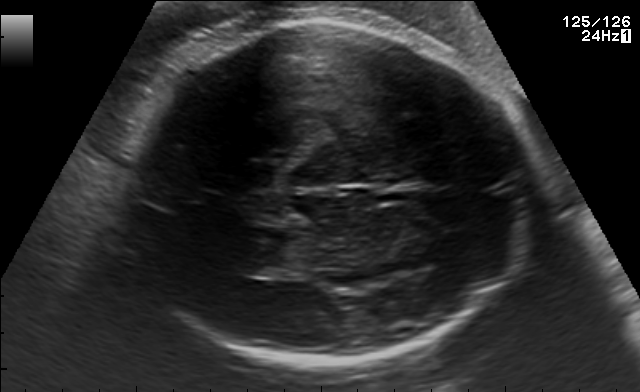
Classify this ultrasound image as one of these — fetal abdomen, fetal brain, fetal femur, fetal thorax, maternal cervix, or other. If it's fetal brain and one of the three standard brain planes (trans-thalamic, trans-cerebellum, trans-ventricular), name which.

Fetal brain (trans-thalamic plane)